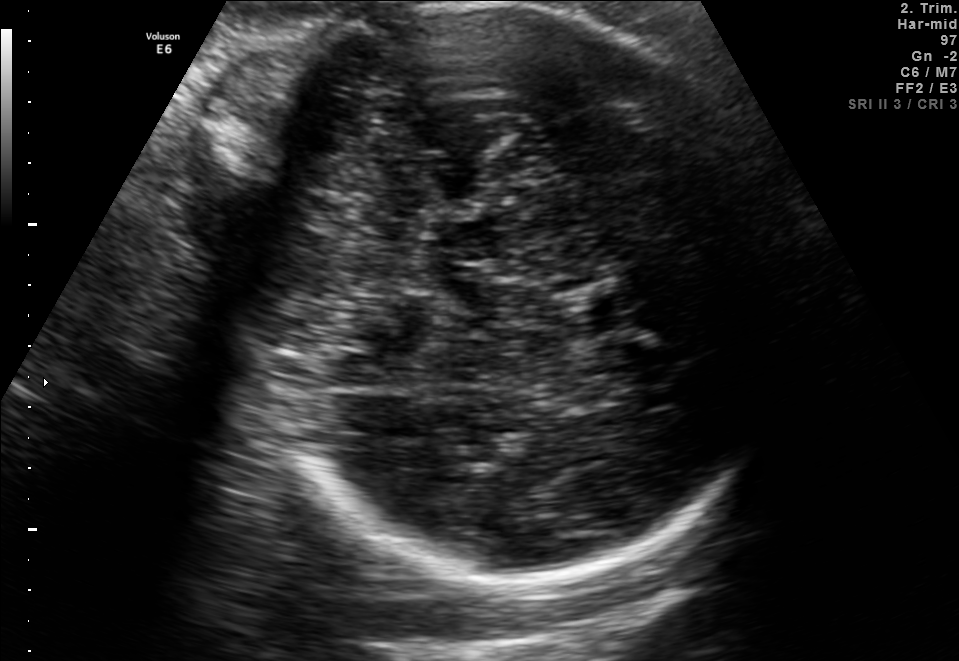
Fetal brain, trans-thalamic plane. Locate the fetal head.

Head: [242,2,775,585]